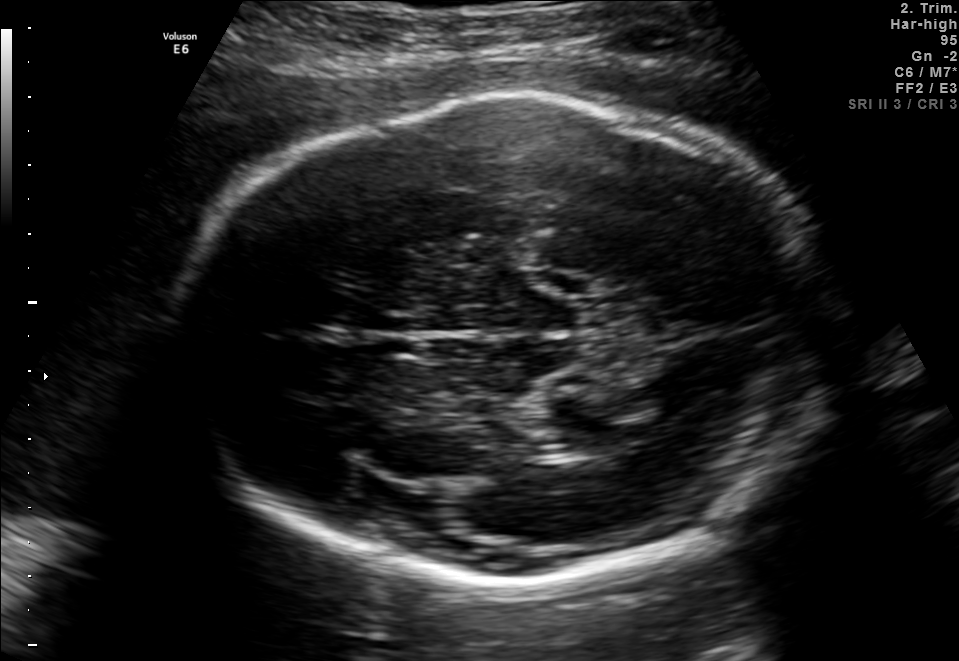
In this fetal brain, trans-thalamic plane, give bounding boxes for the head outline, cavum septum pellucidum (CSP), and lateral ventricle (LV), where visible.

Head: [173,99,832,590]